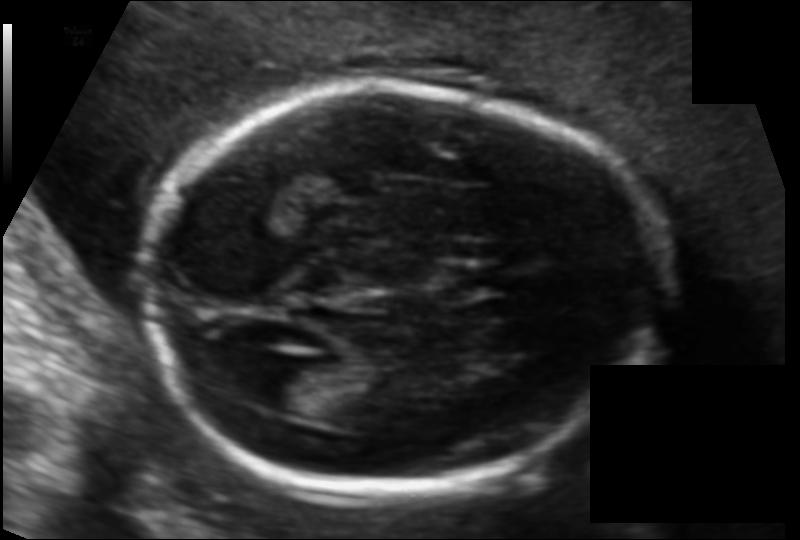
Fetal head ultrasound. Image width: 88.8 mm. Where is the lateral ventricle?

Lateral ventricle bounding box: [238,355,329,421]